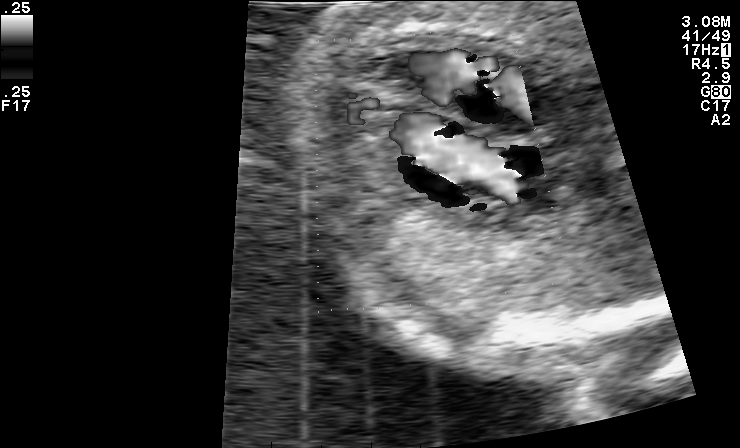
This is a 2D ultrasound frame. Does it show fetal abdomen, fetal brain, fetal femur, fetal thorax, maternal cervix, or other? If it's fetal brain and one of the three standard brain planes (trans-thalamic, trans-cerebellum, trans-ventricular), name which.

Other